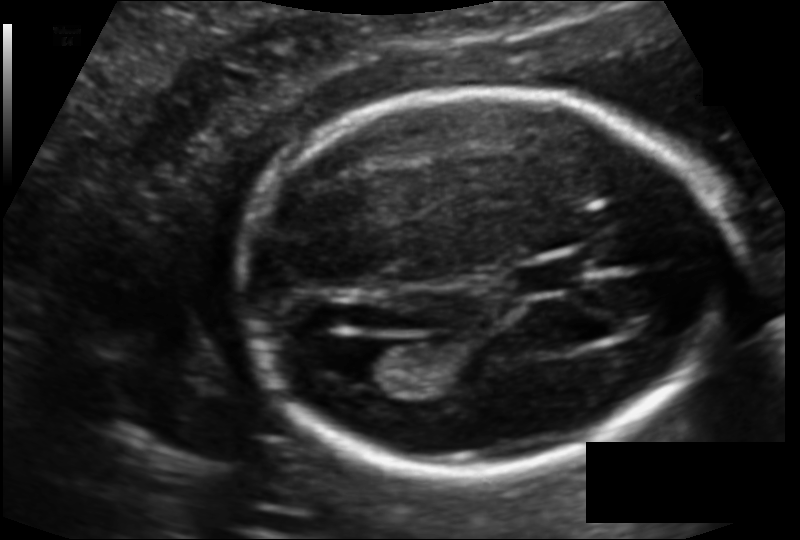
From this fetal ultrasound, estimate the head circumference (image width 96.9 mm).

Head circumference: 169.5 mm.